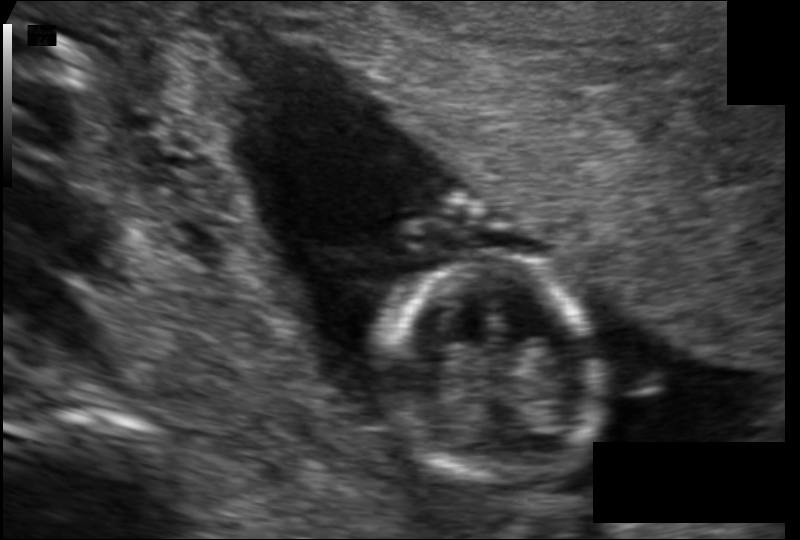
In this fetal head ultrasound, give the bounding box of the fetal head. Image width: 87.7 mm.

[381,255,596,483]